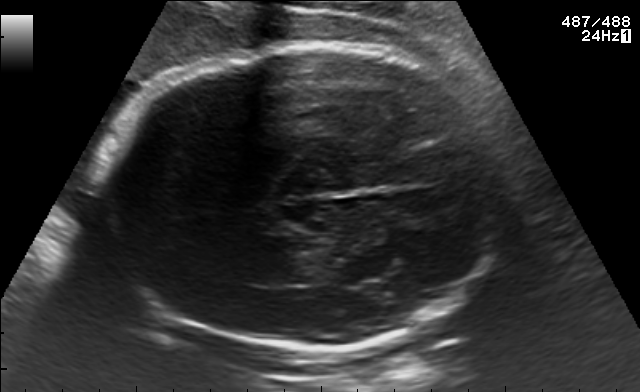
In this fetal brain, trans-thalamic plane, give bounding boxes for the head outline, cavum septum pellucidum (CSP), and lateral ventricle (LV), where visible.

Head: [93,45,503,349]